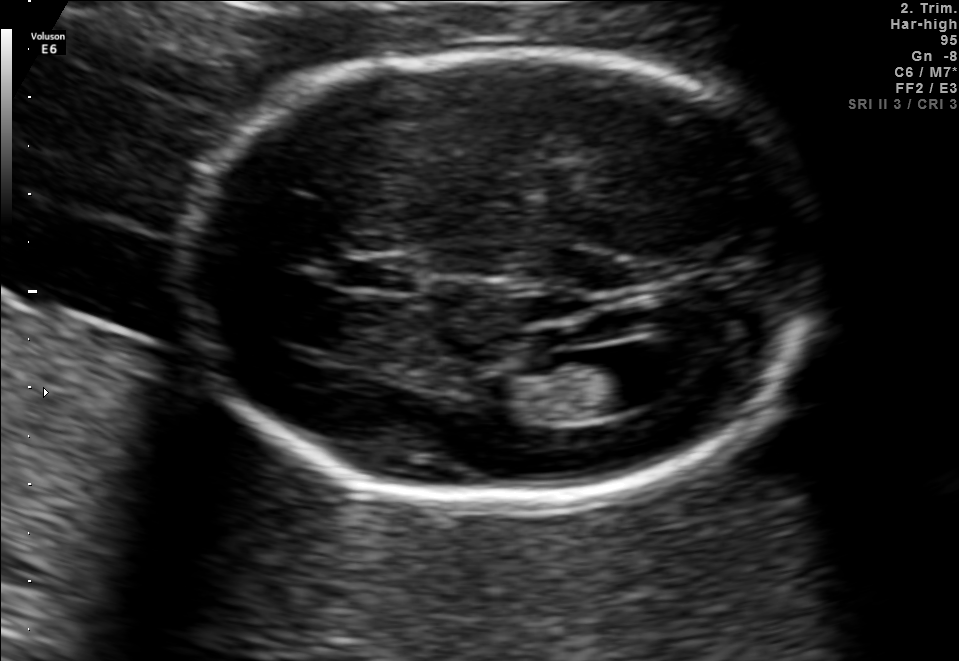
Fetal brain, trans-ventricular plane. Locate the lateral ventricle.

Lateral ventricle: [562,331,688,423]